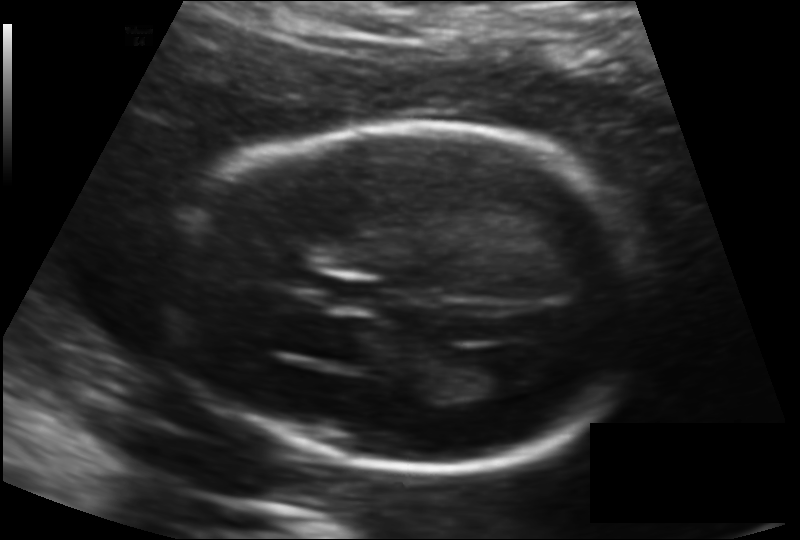
Fetal head ultrasound. Image width: 108.1 mm. Locate the fetal head and, if visible, the cavum septum pellucidum (CSP) and lateral ventricle (LV). Give bounding boxes as [x1,y1,x2,y2].

Head: [166,123,649,469]
CSP: [331,278,386,313]
Lateral ventricle: [470,359,521,397]